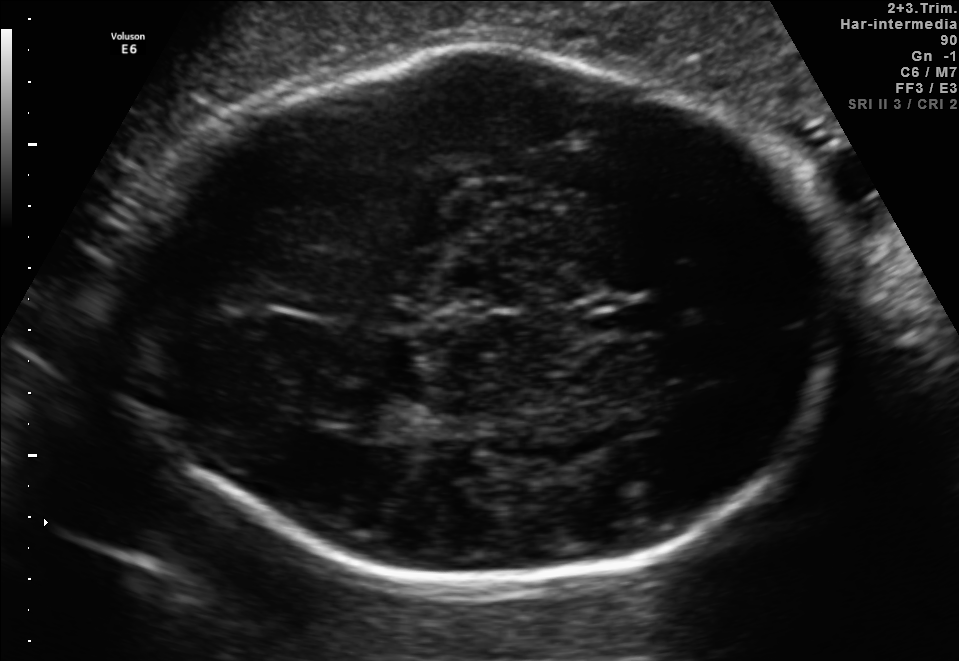
In this fetal brain, trans-thalamic plane, give the bounding box of the fetal head.

[102,50,841,579]